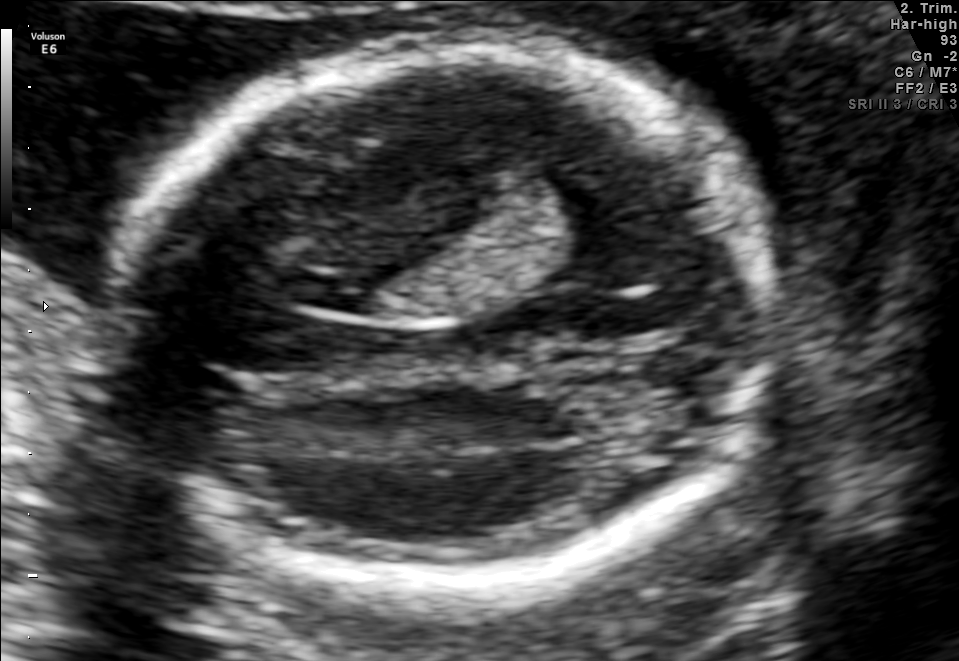
Fetal brain, trans-ventricular plane. Give [x1,y1,x2,y2] bounding boxes for each visible structure among: fetal head, CSP, LV.

Head: [102,43,791,592]